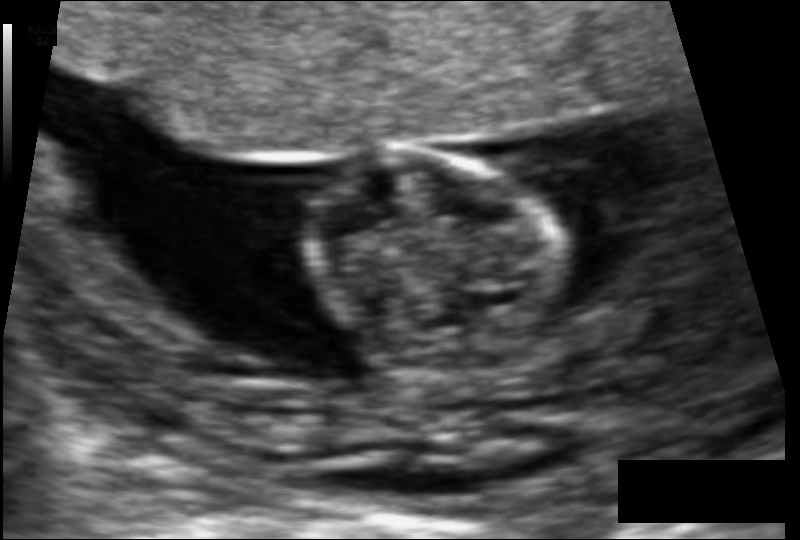
Fetal head ultrasound. Image width: 63.2 mm. Give [x1,y1,x2,y2] bounding boxes for each visible structure among: fetal head, CSP, LV.

Head: [306,150,571,377]